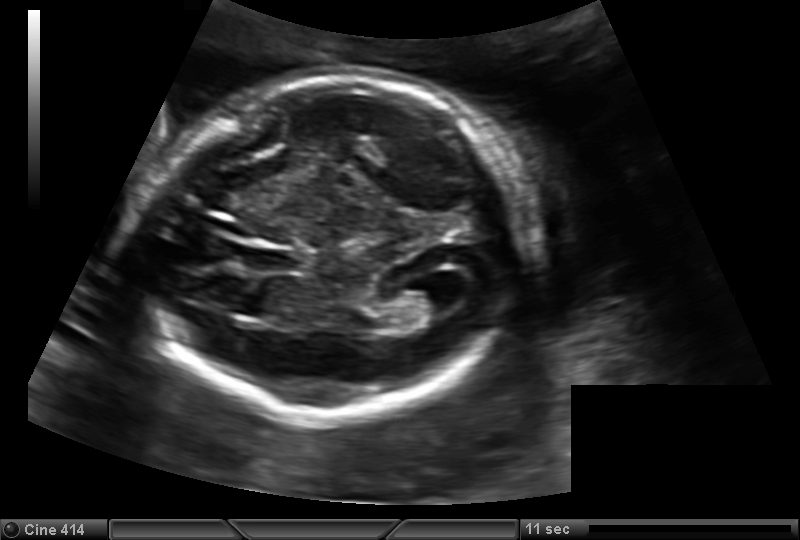
In this fetal head ultrasound, give bounding boxes for the head outline, cavum septum pellucidum (CSP), and lateral ventricle (LV), where visible. Image width: 120.0 mm.

Head: [143,76,523,417]
CSP: [243,245,295,273]
Lateral ventricle: [394,273,457,326]